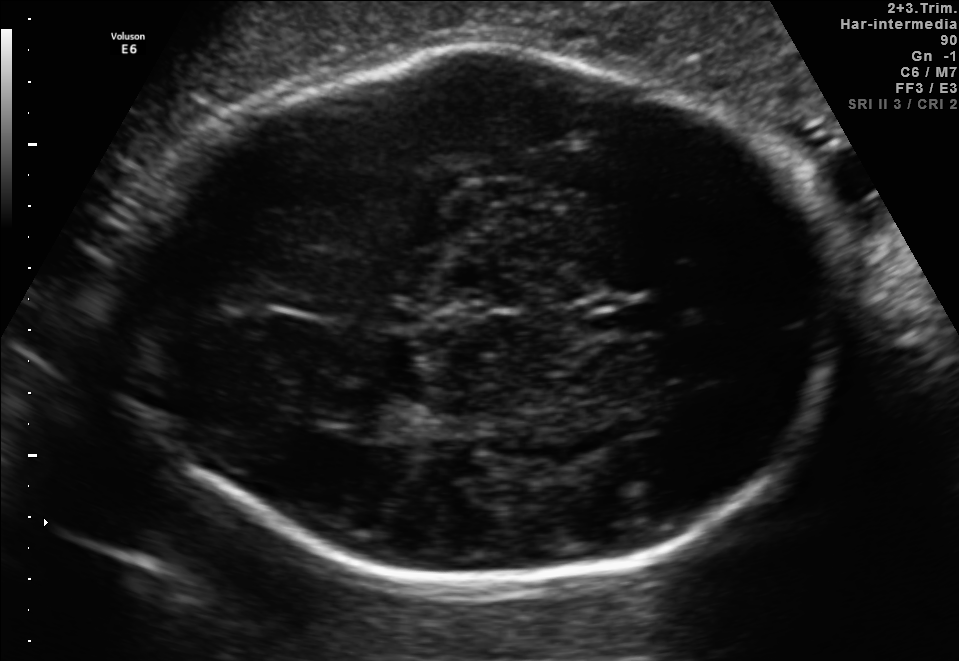
Fetal brain, trans-thalamic plane. Locate the fetal head and, if visible, the cavum septum pellucidum (CSP) and lateral ventricle (LV). Give bounding boxes as [x1,y1,x2,y2].

Head: [102,50,841,579]
CSP: [578,296,659,340]